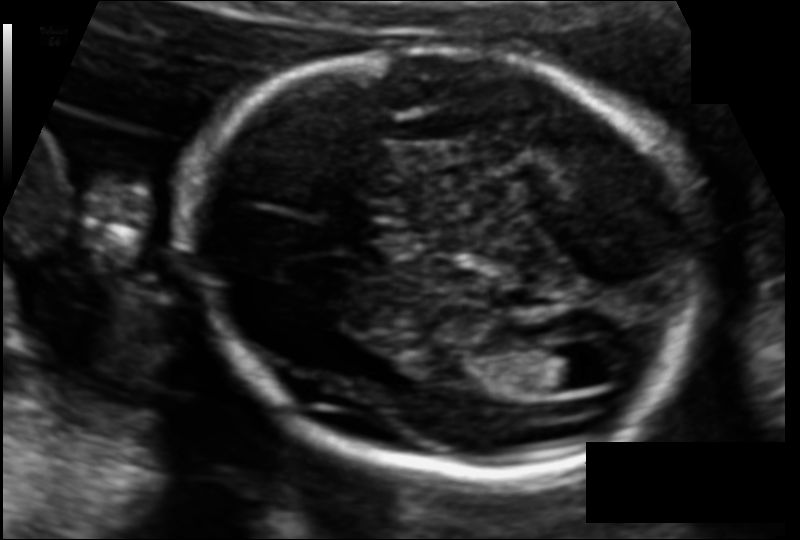
Fetal head ultrasound. Image width: 87.7 mm. Give [x1,y1,x2,y2] bounding boxes for each visible structure among: fetal head, CSP, LV.

Head: [191,46,707,478]
Lateral ventricle: [522,345,590,393]